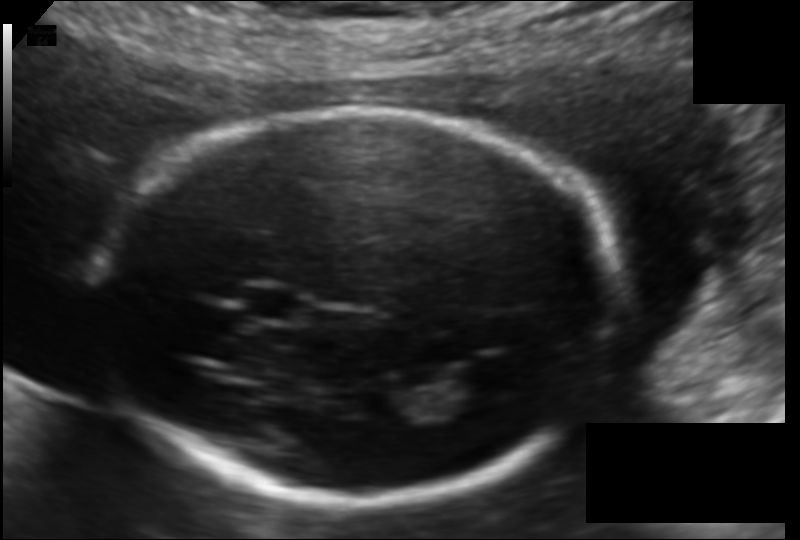
Fetal head ultrasound. Image width: 96.1 mm. Where is the fetal head?

Head bounding box: [99,113,619,501]